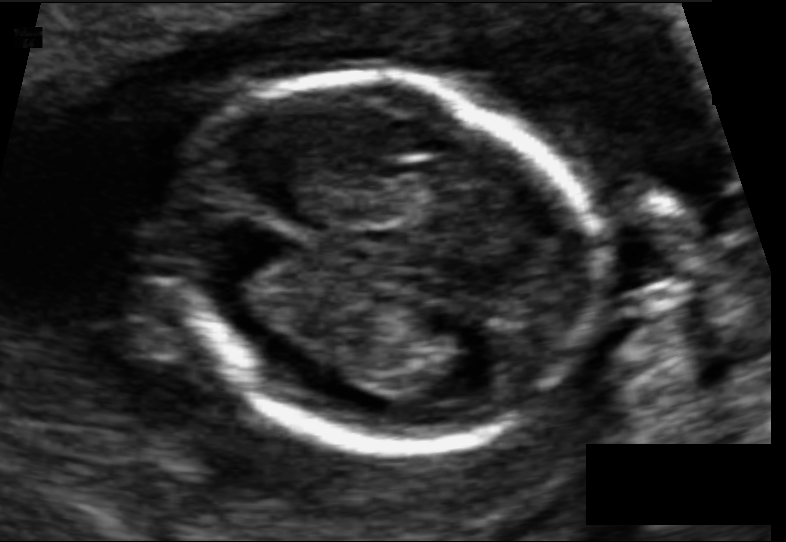
From this fetal ultrasound, estimate the head circumference (image width 58.4 mm).

Head circumference: 97.1 mm.